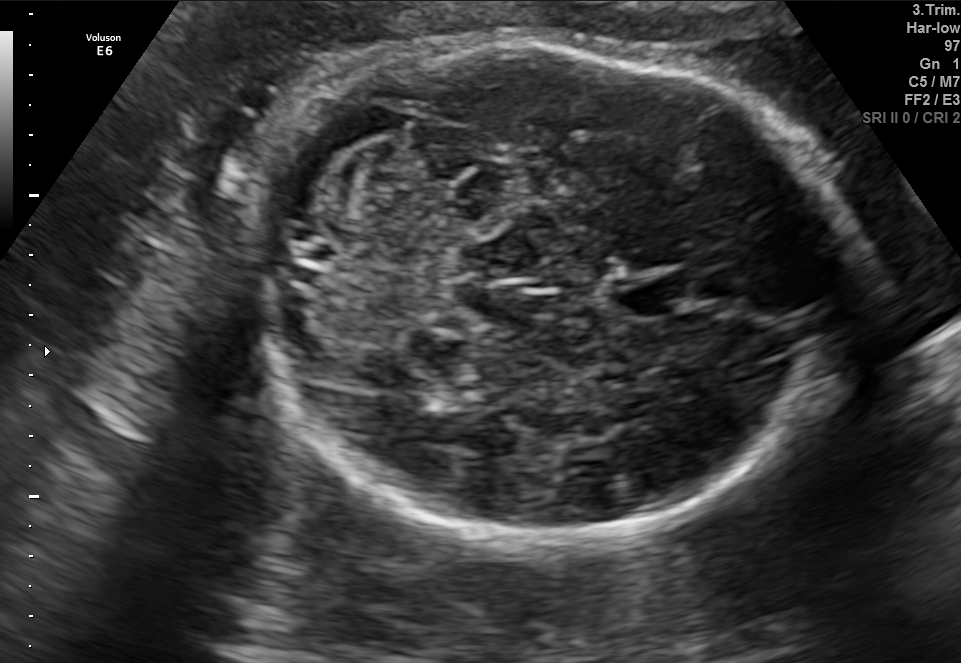
Fetal brain, trans-cerebellum plane. Locate the fetal head and, if visible, the cavum septum pellucidum (CSP) and lateral ventricle (LV). Give bounding boxes as [x1,y1,x2,y2].

Head: [250,42,848,543]
CSP: [609,265,696,329]